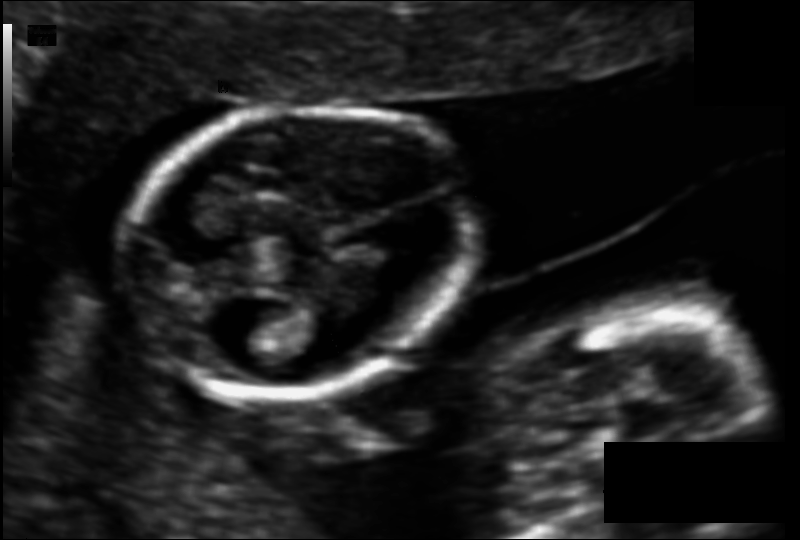
Estimate the fetal head circumference from this 2D ultrasound. Image width: 76.3 mm.

Head circumference: 99.7 mm.